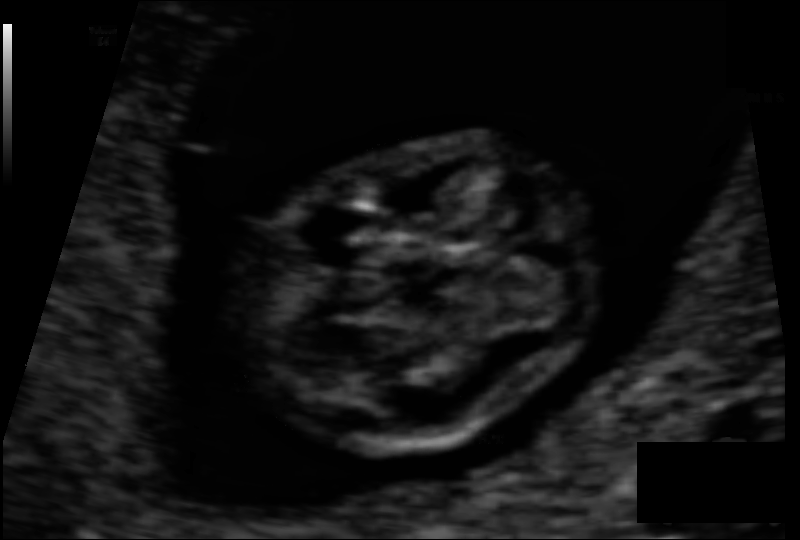
Fetal head ultrasound. Image width: 48.2 mm. Give [x1,y1,x2,y2] bounding boxes for each visible structure among: fetal head, CSP, LV.

Head: [245,141,596,446]